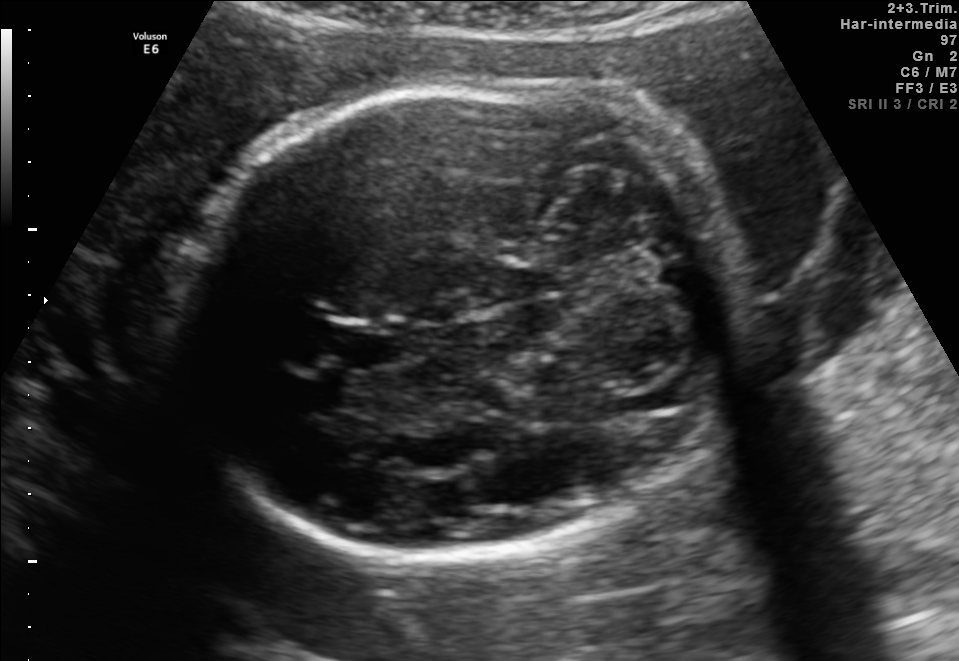
Fetal brain, trans-cerebellum plane. Where is the cavum septum pellucidum?

CSP bounding box: [317,318,397,371]